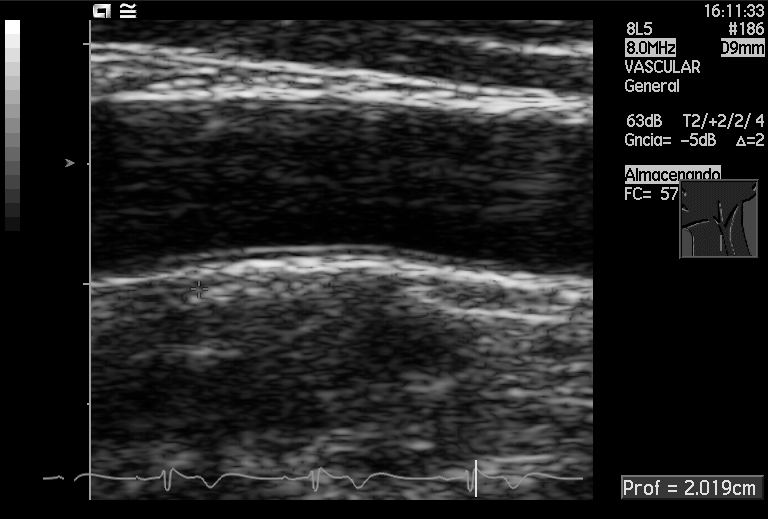
This is a 2D ultrasound frame. Does it show fetal abdomen, fetal brain, fetal femur, fetal thorax, maternal cervix, or other? If it's fetal brain and one of the three standard brain planes (trans-thalamic, trans-cerebellum, trans-ventricular), name which.

Other